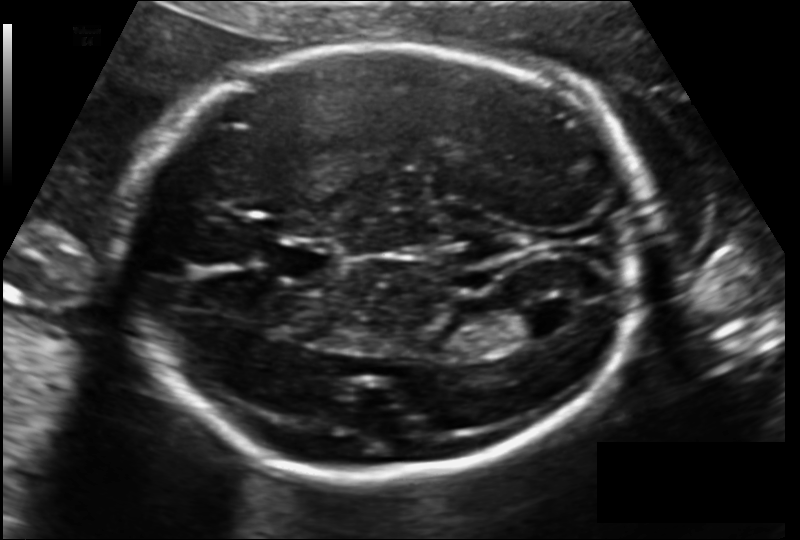
Estimate the fetal head circumference from this 2D ultrasound. Image width: 118.5 mm.

Head circumference: 231.2 mm.